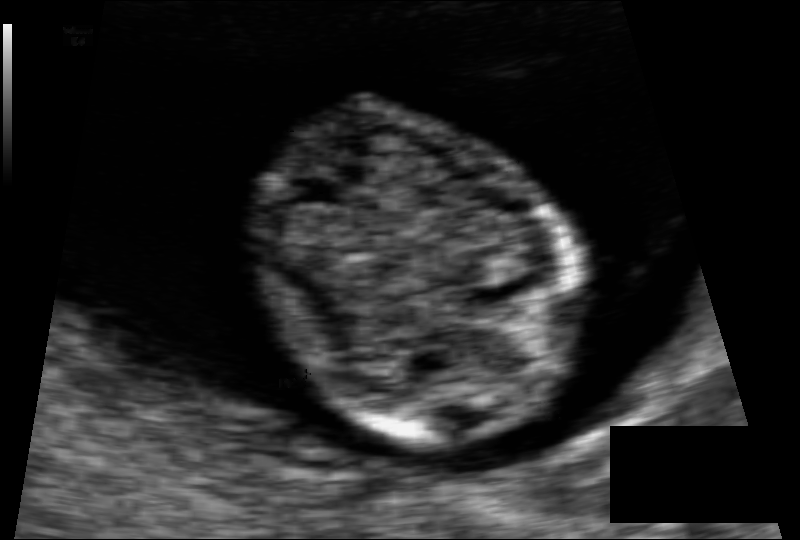
In this fetal head ultrasound, give the bounding box of the fetal head. Image width: 49.5 mm.

[251,99,576,438]